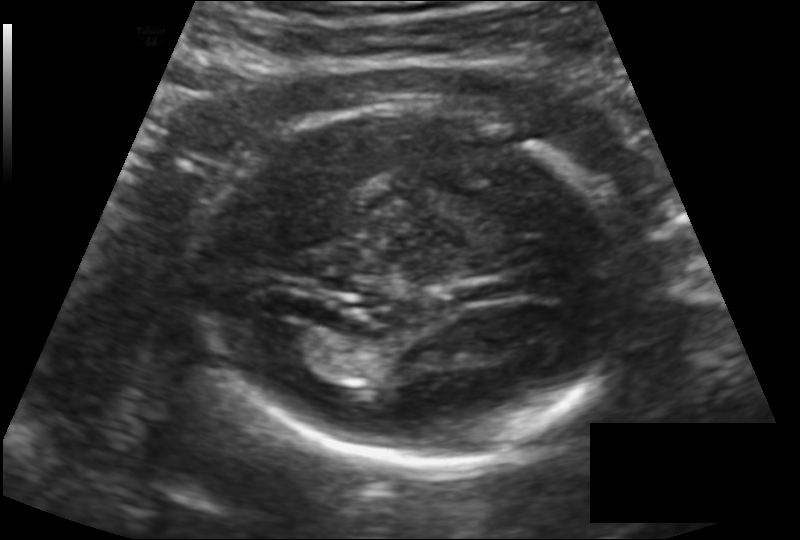
Measure the fetal head circumference shown in this ultrasound image. Image width: 113.7 mm.

Head circumference: 178.3 mm.